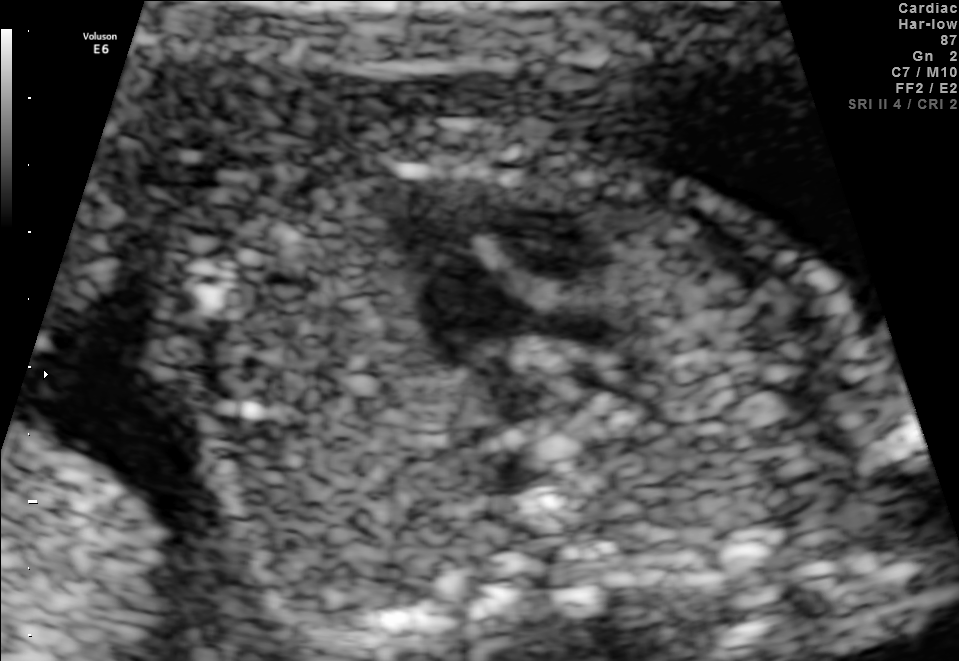
Which standard ultrasound plane is shown: fetal abdomen, fetal brain, fetal femur, fetal thorax, maternal cervix, or other? If it's fetal brain and one of the three standard brain planes (trans-thalamic, trans-cerebellum, trans-ventricular), name which.

Fetal thorax